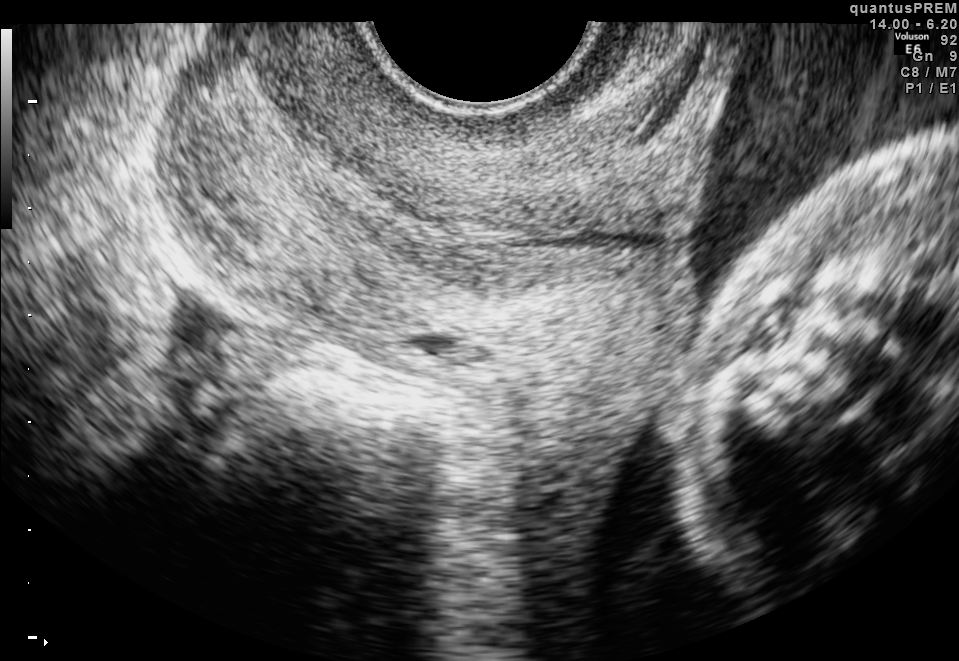
Identify the standard plane in this ultrasound image: fetal abdomen, fetal brain, fetal femur, fetal thorax, maternal cervix, or other. If it's fetal brain and one of the three standard brain planes (trans-thalamic, trans-cerebellum, trans-ventricular), name which.

Maternal cervix